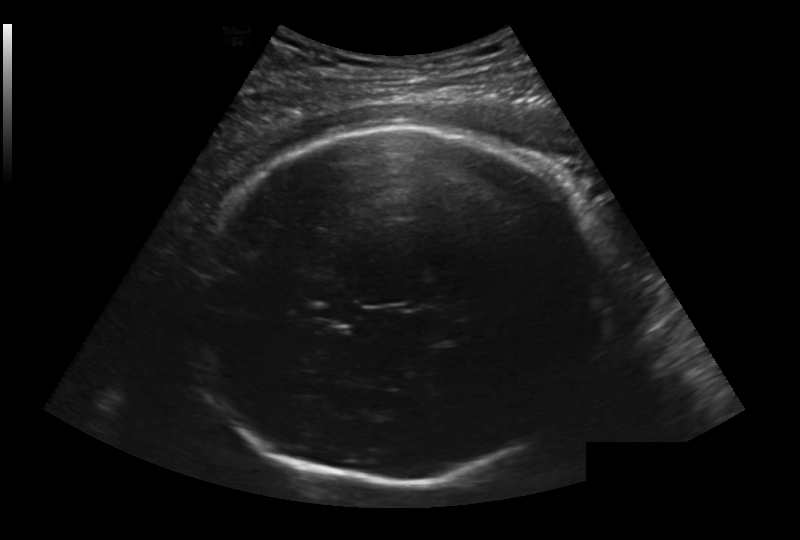
Fetal head ultrasound. Image width: 188.7 mm. Give [x1,y1,x2,y2] bounding boxes for each visible structure among: fetal head, CSP, LV.

Head: [198,125,607,485]